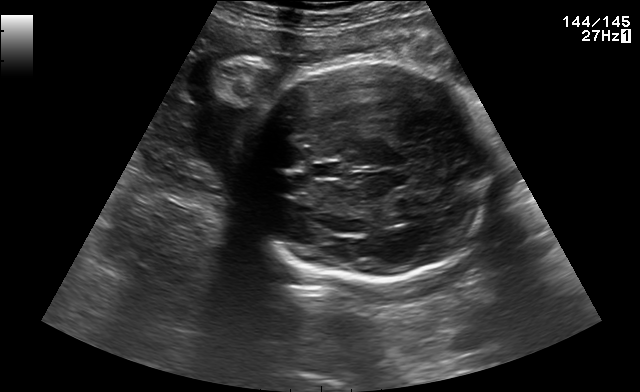
In this fetal brain, trans-thalamic plane, give the bounding box of the fetal head.

[238,64,500,279]